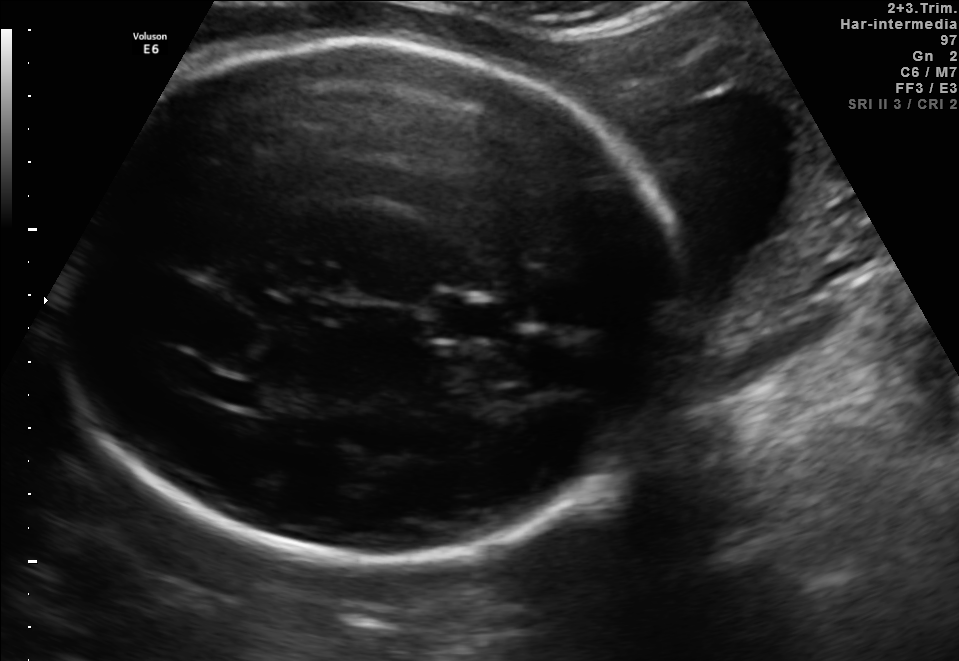
In this fetal brain, trans-thalamic plane, give the bounding box of the cavum septum pellucidum.

[434,305,511,337]